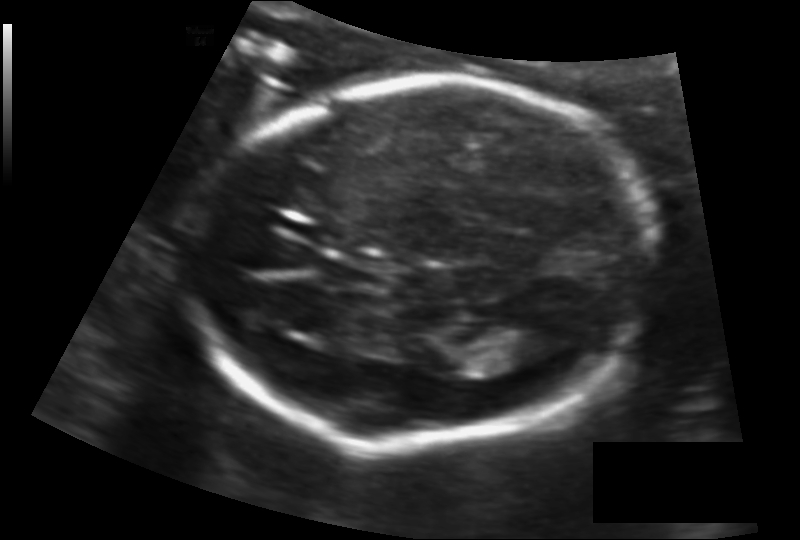
From this fetal ultrasound, estimate the head circumference (image width 100.0 mm).

Head circumference: 168.5 mm.